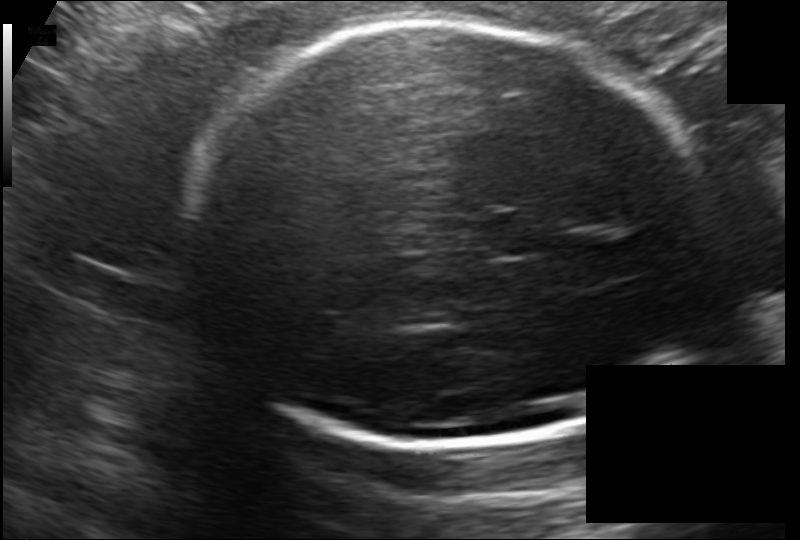
What is the fetal head circumference? Image width is 137.9 mm.

265.5 mm